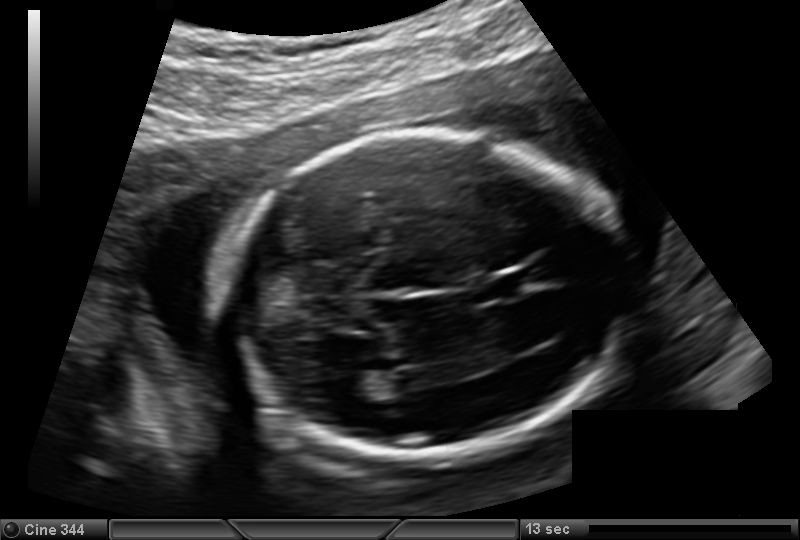
Estimate the fetal head circumference from this 2D ultrasound.

Head circumference: 173.4 mm (image width 115.3 mm).